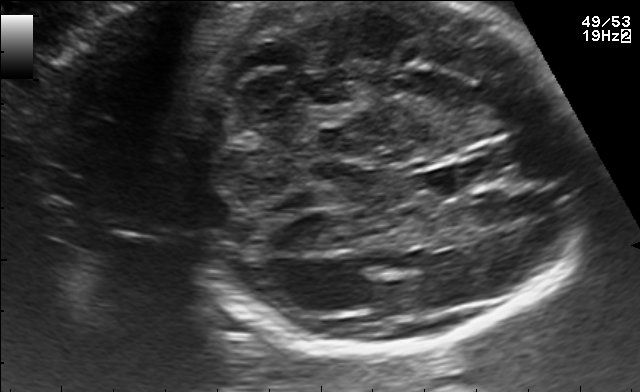
Fetal brain, trans-cerebellum plane. Locate the fetal head and, if visible, the cavum septum pellucidum (CSP) and lateral ventricle (LV). Give bounding boxes as [x1,y1,x2,y2].

Head: [176,1,581,352]